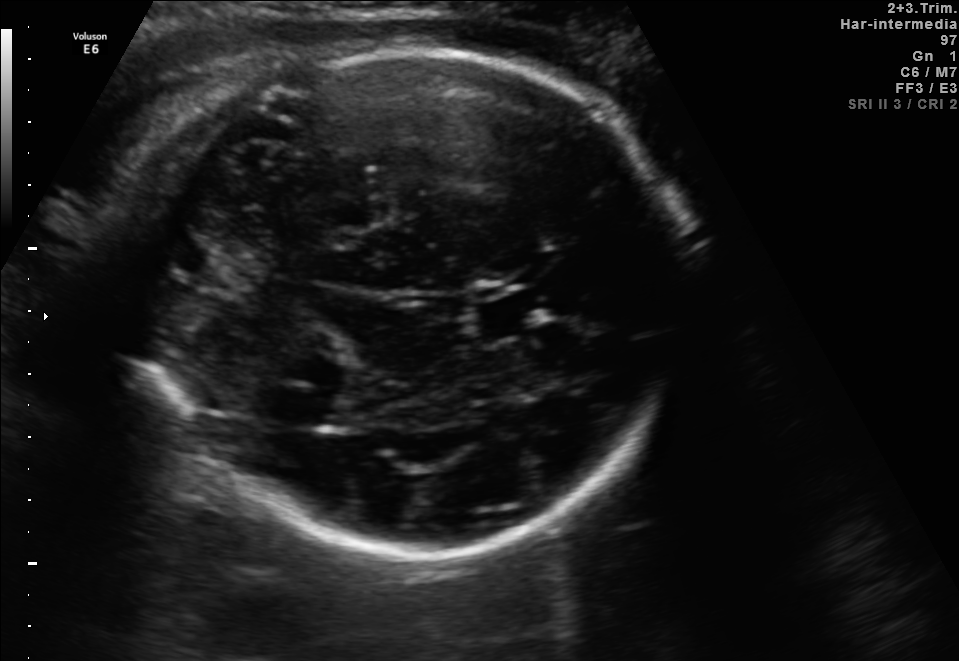
Fetal brain, trans-thalamic plane. Where is the cavum septum pellucidum?

CSP bounding box: [474,289,546,342]